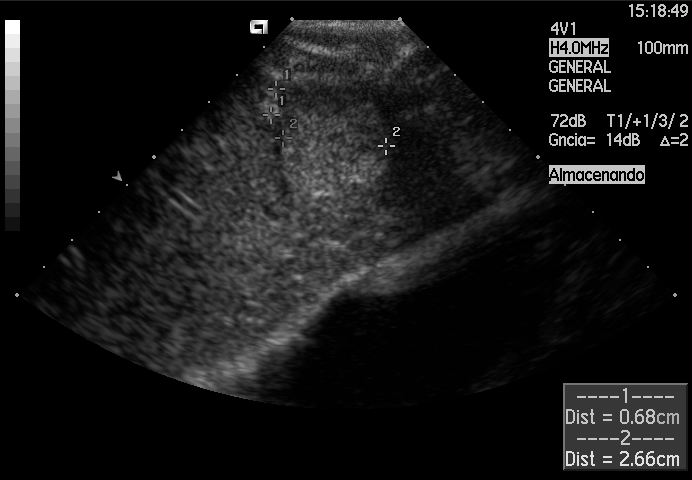
Which standard ultrasound plane is shown: fetal abdomen, fetal brain, fetal femur, fetal thorax, maternal cervix, or other? If it's fetal brain and one of the three standard brain planes (trans-thalamic, trans-cerebellum, trans-ventricular), name which.

Other